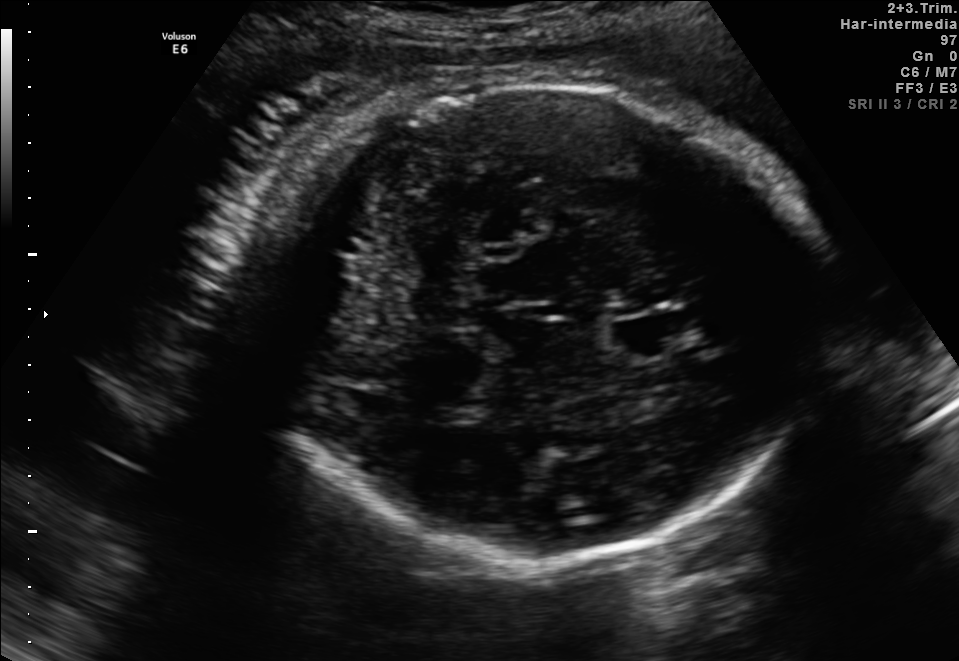
In this fetal brain, trans-thalamic plane, give the bounding box of the cavum septum pellucidum.

[611,310,693,359]